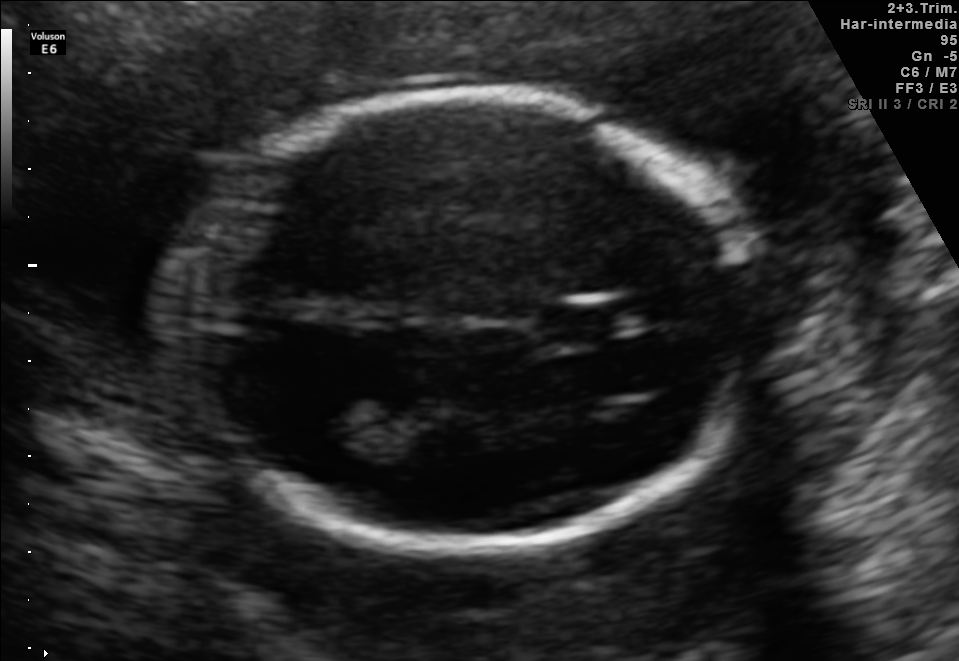
In this fetal brain, trans-thalamic plane, give the bounding box of the cavum septum pellucidum.

[539,299,623,345]